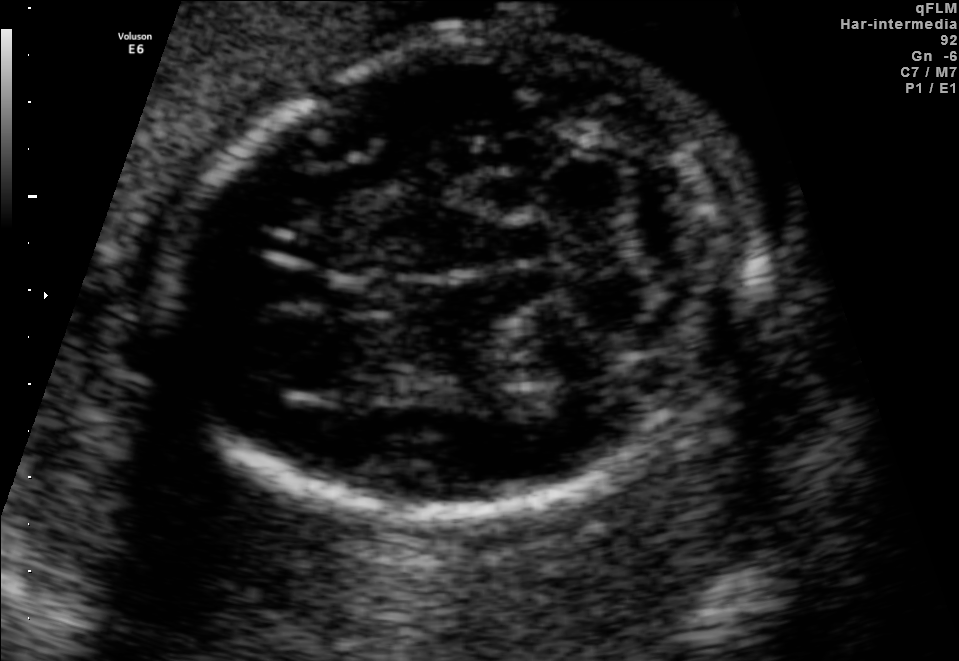
Fetal brain, trans-cerebellum plane. Where is the fetal head?

Head bounding box: [180,38,749,517]